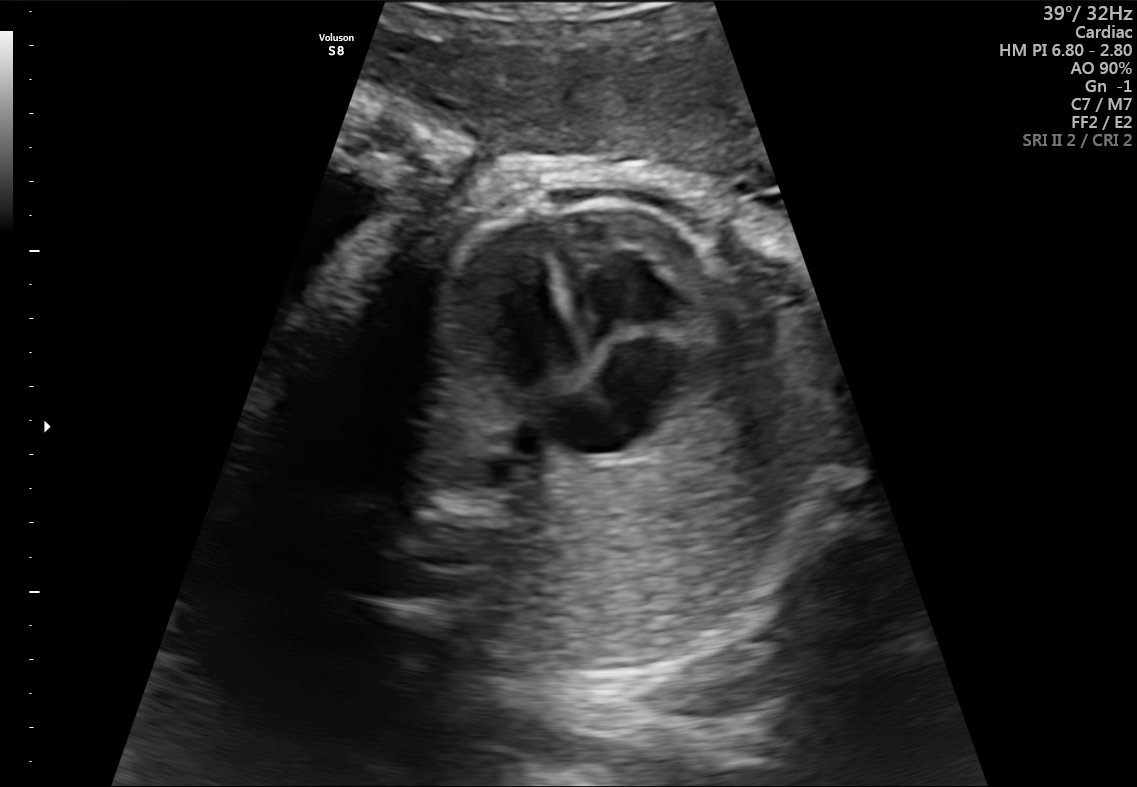
Identify the standard plane in this ultrasound image: fetal abdomen, fetal brain, fetal femur, fetal thorax, maternal cervix, or other. If it's fetal brain and one of the three standard brain planes (trans-thalamic, trans-cerebellum, trans-ventricular), name which.

Fetal thorax